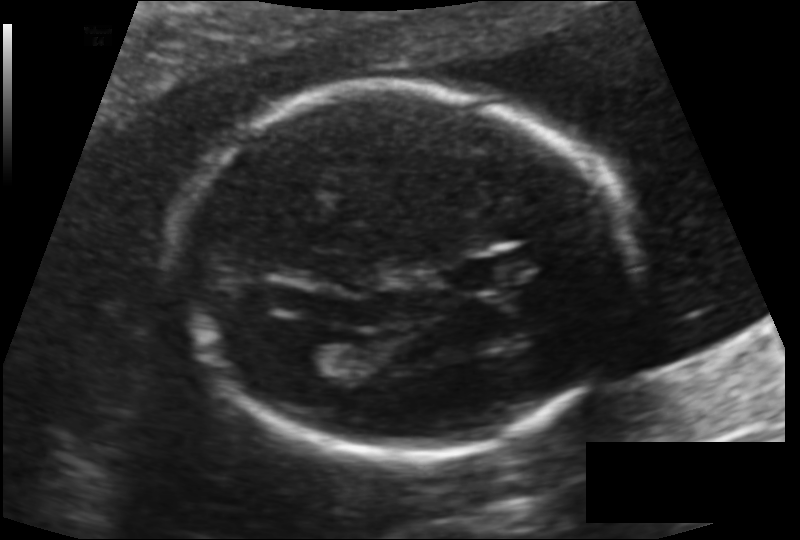
What is the fetal head circumference? Image width is 104.6 mm.

175.8 mm